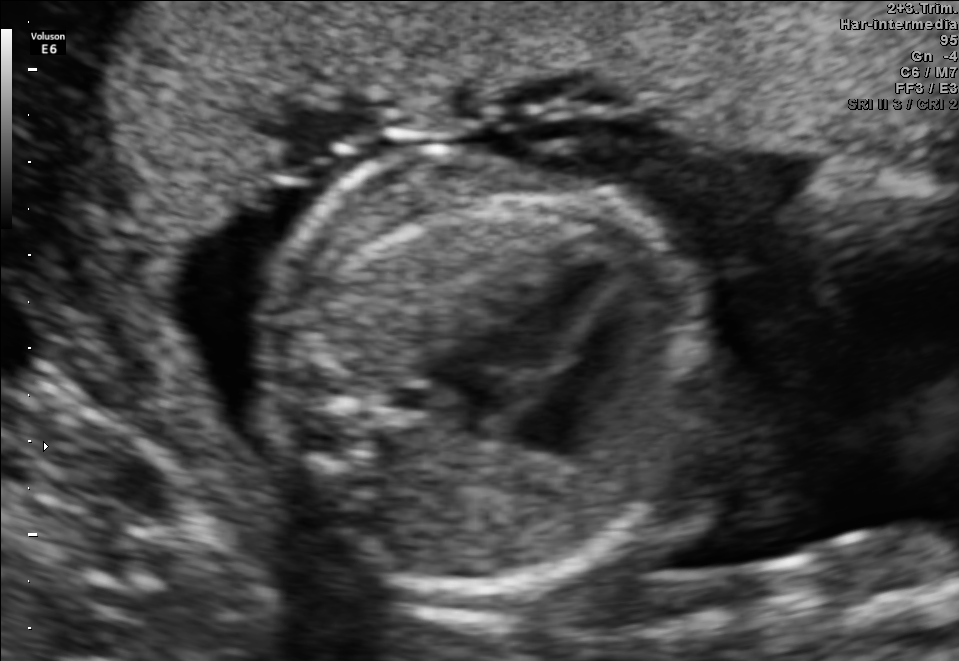
Identify the standard plane in this ultrasound image: fetal abdomen, fetal brain, fetal femur, fetal thorax, maternal cervix, or other. If it's fetal brain and one of the three standard brain planes (trans-thalamic, trans-cerebellum, trans-ventricular), name which.

Fetal thorax